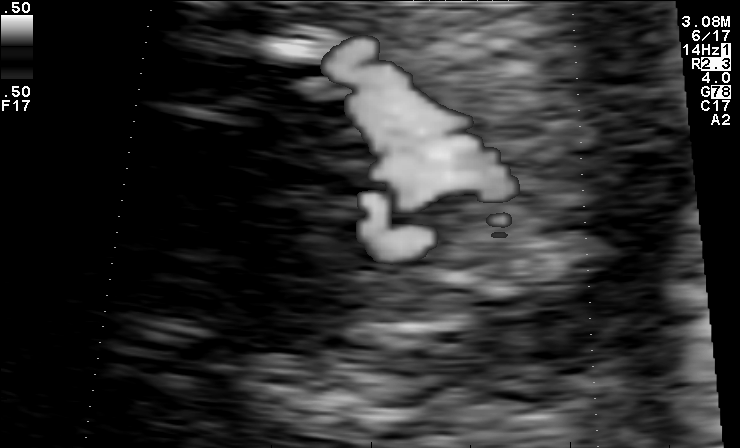
Which standard ultrasound plane is shown: fetal abdomen, fetal brain, fetal femur, fetal thorax, maternal cervix, or other? If it's fetal brain and one of the three standard brain planes (trans-thalamic, trans-cerebellum, trans-ventricular), name which.

Other